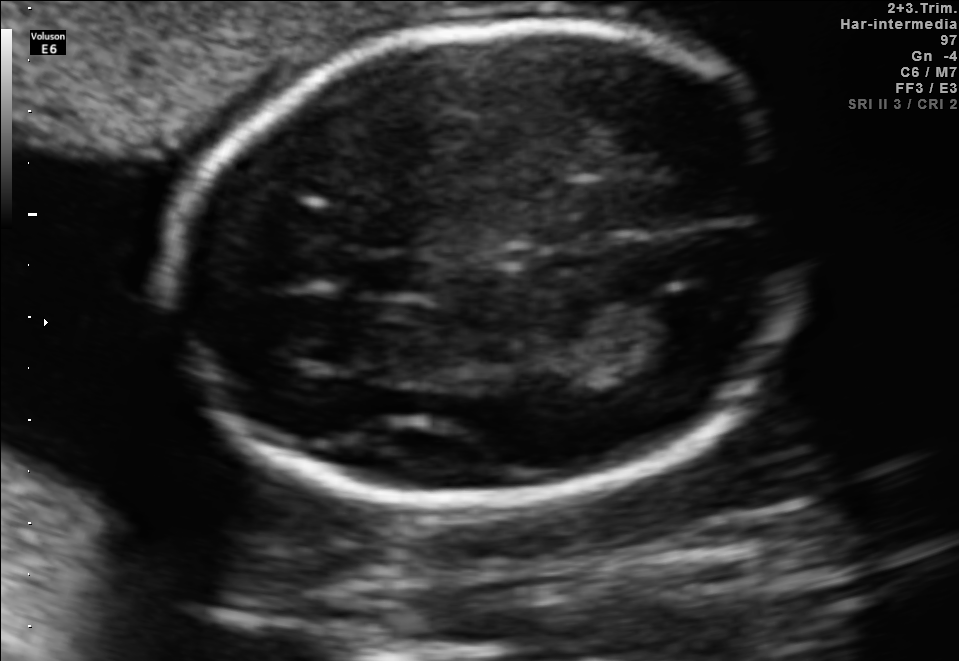
Fetal brain, trans-thalamic plane. Where is the fetal head?

Head bounding box: [170,21,801,506]